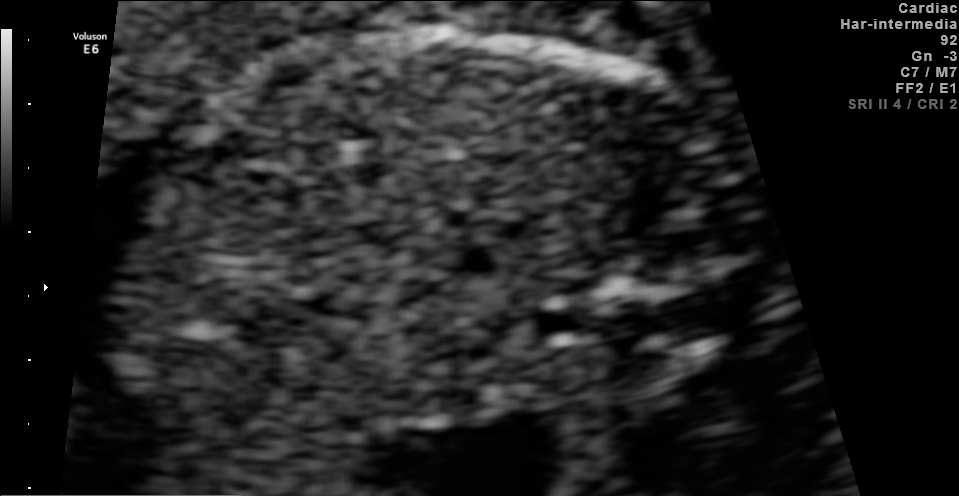
Which standard ultrasound plane is shown: fetal abdomen, fetal brain, fetal femur, fetal thorax, maternal cervix, or other? If it's fetal brain and one of the three standard brain planes (trans-thalamic, trans-cerebellum, trans-ventricular), name which.

Fetal abdomen